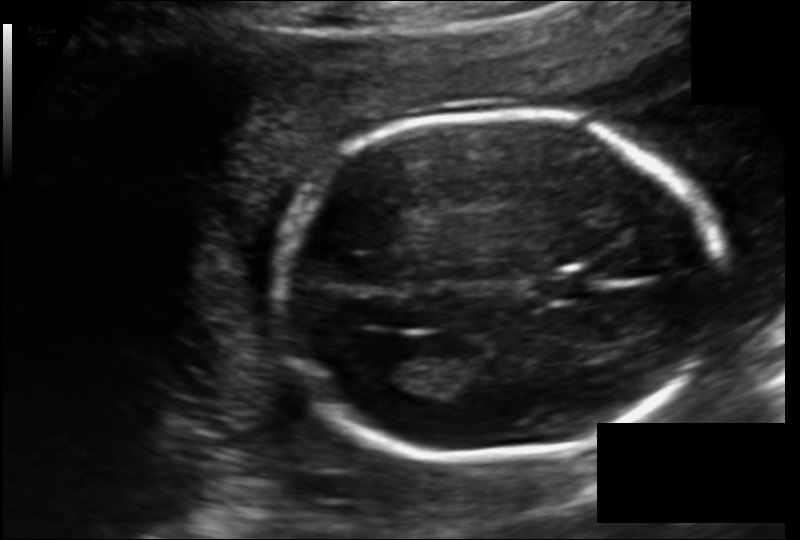
What is the fetal head circumference? Image width is 107.8 mm.

172.0 mm